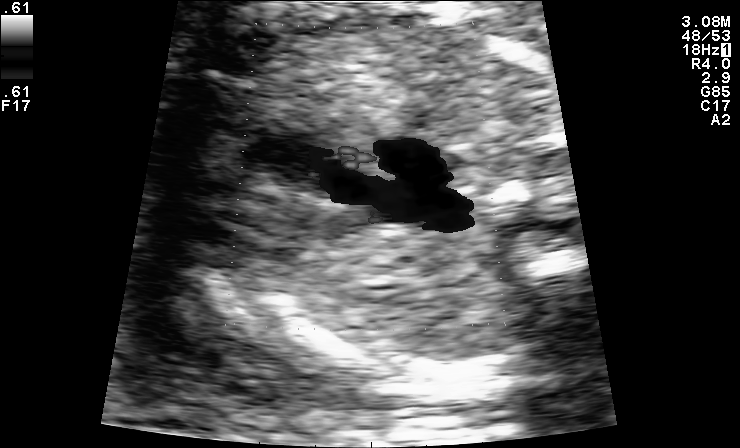
Classify this ultrasound image as one of these — fetal abdomen, fetal brain, fetal femur, fetal thorax, maternal cervix, or other. If it's fetal brain and one of the three standard brain planes (trans-thalamic, trans-cerebellum, trans-ventricular), name which.

Other